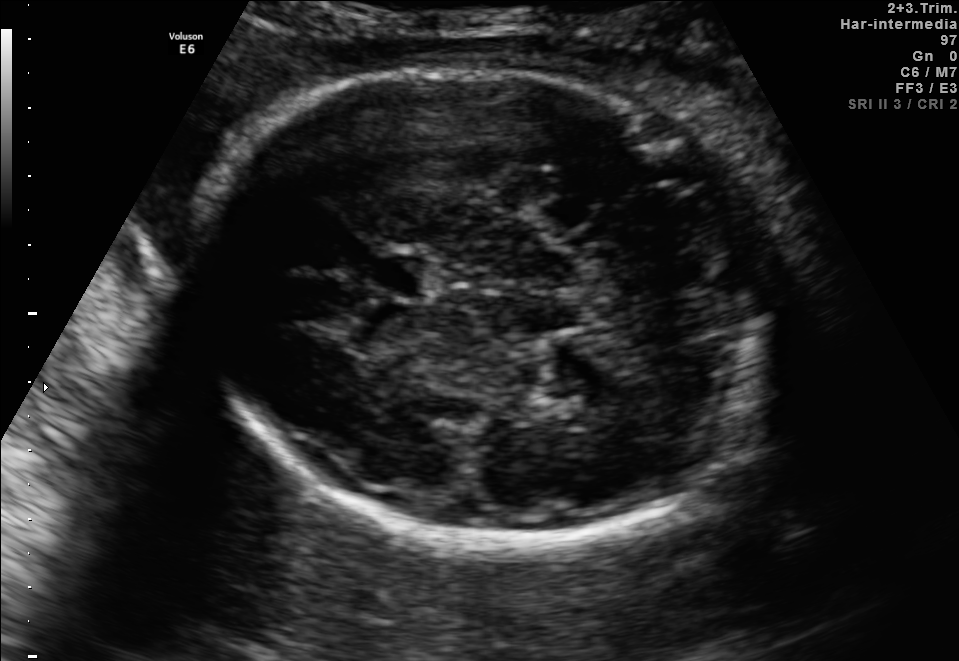
In this fetal brain, trans-thalamic plane, give bounding boxes for the head outline, cavum septum pellucidum (CSP), and lateral ventricle (LV), where visible.

Head: [185,67,770,552]
CSP: [366,253,431,298]